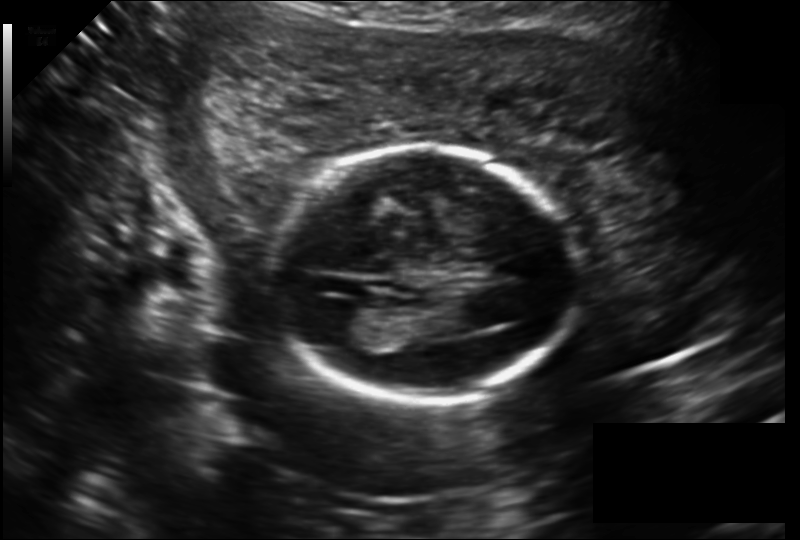
Fetal head ultrasound. Image width: 142.0 mm. Locate the fetal head and, if visible, the cavum septum pellucidum (CSP) and lateral ventricle (LV). Give bounding boxes as [x1,y1,x2,y2].

Head: [269,146,574,404]
Lateral ventricle: [302,295,363,335]